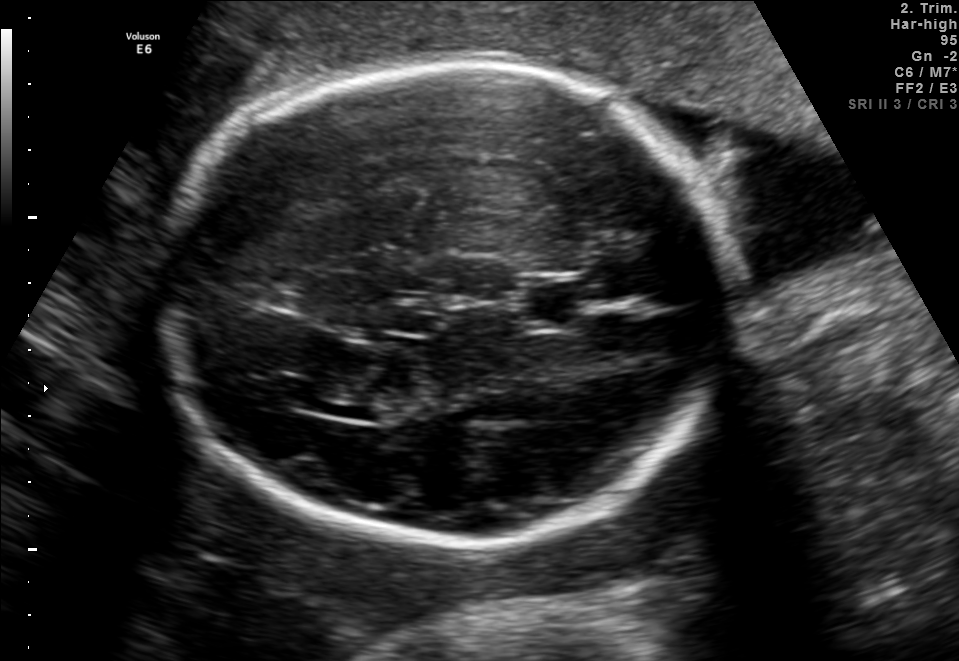
Fetal brain, trans-thalamic plane. Give [x1,y1,x2,y2] bounding boxes for each visible structure among: fetal head, CSP, LV.

Head: [161,58,726,545]
CSP: [522,280,583,327]
Lateral ventricle: [281,377,386,423]